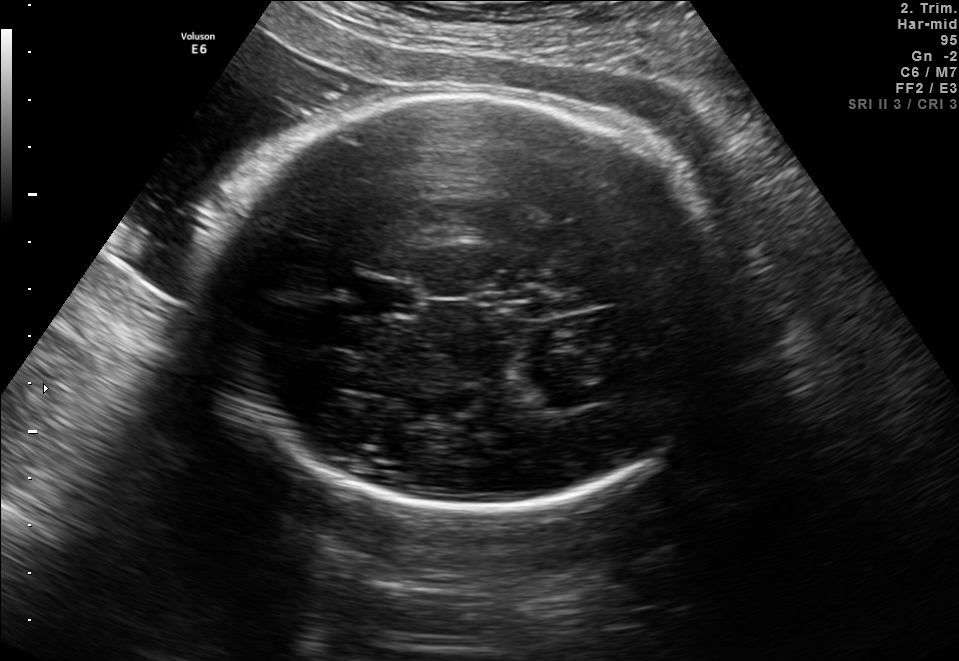
In this fetal brain, trans-thalamic plane, give the bounding box of the cavum septum pellucidum.

[355,277,418,318]